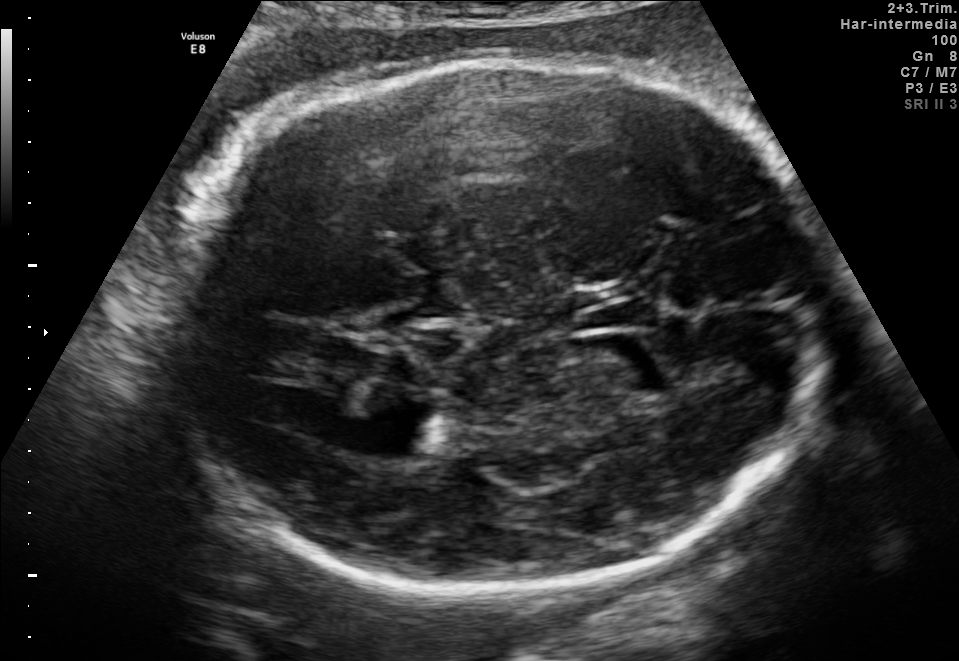
Fetal brain, trans-thalamic plane. Where is the fetal head?

Head bounding box: [172,55,819,594]